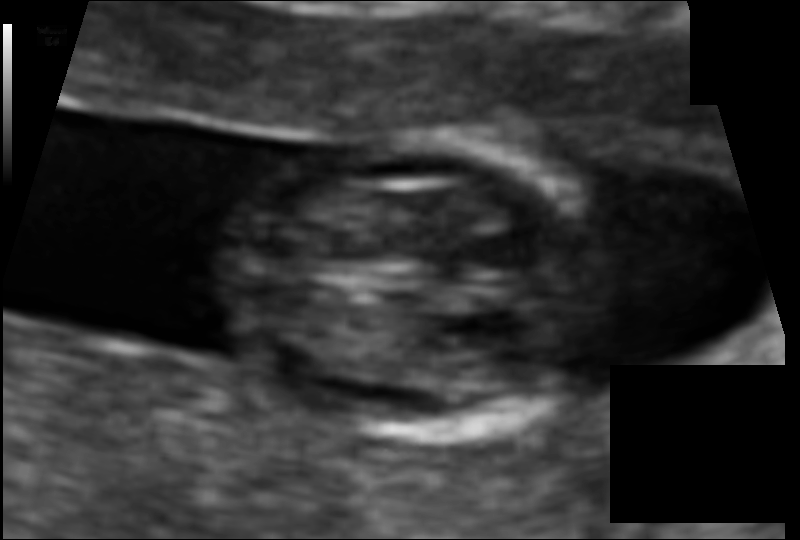
Fetal head ultrasound. Image width: 53.7 mm. Locate the fetal head.

Head: [228,138,606,441]